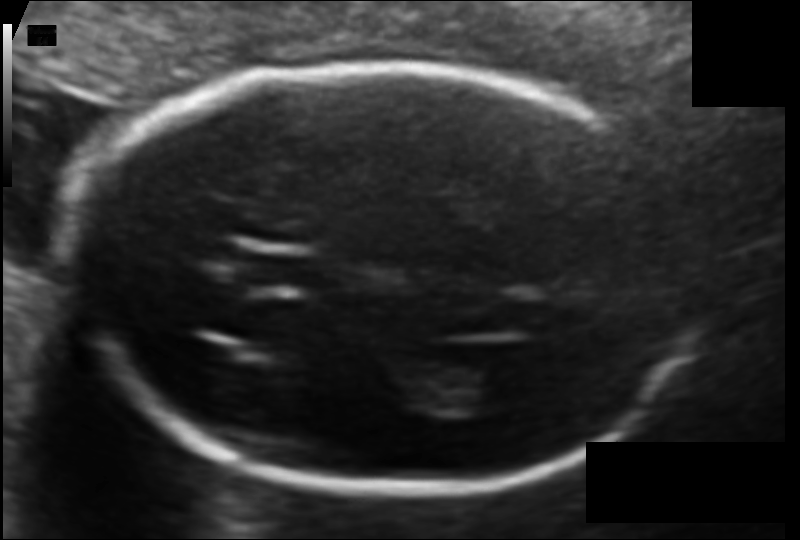
Estimate the fetal head circumference from this 2D ultrasound.

Head circumference: 177.8 mm (image width 82.7 mm).